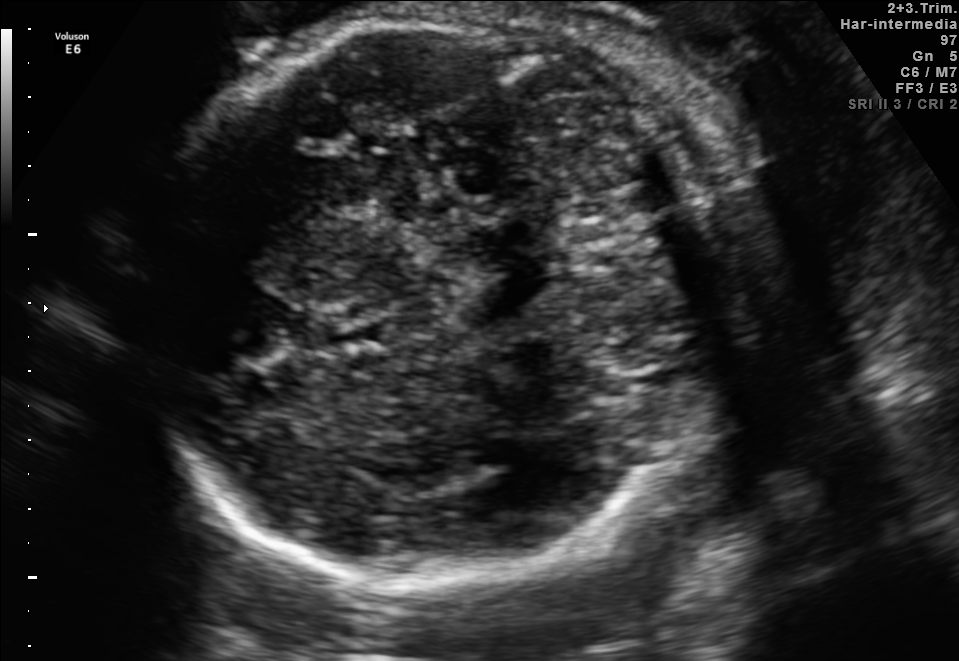
In this fetal brain, trans-cerebellum plane, give bounding boxes for the head outline, cavum septum pellucidum (CSP), and lateral ventricle (LV), where visible.

Head: [136,3,763,584]